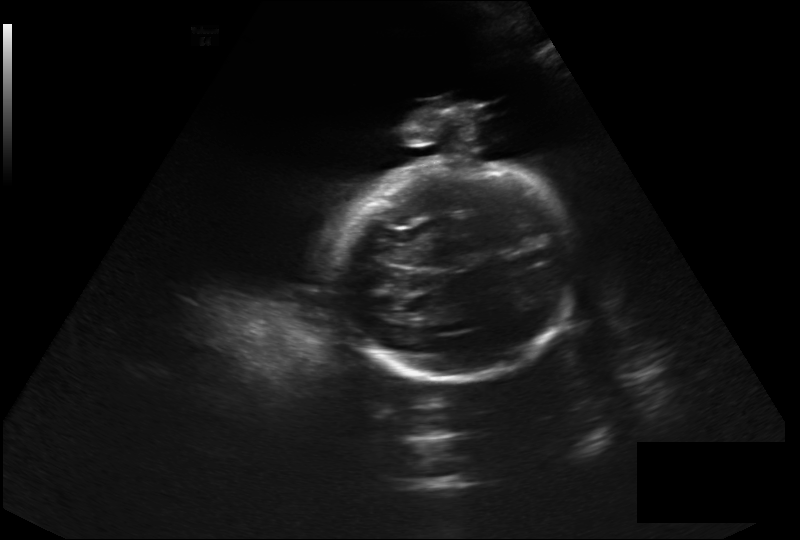
Estimate the fetal head circumference from this 2D ultrasound.

Head circumference: 245.3 mm (image width 261.1 mm).